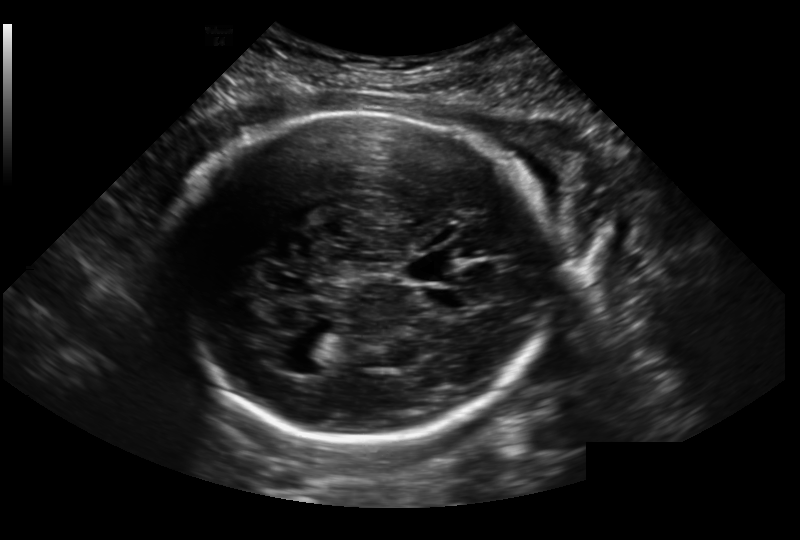
Measure the fetal head circumference shown in this ultrasound image. Image width: 188.7 mm.

Head circumference: 274.9 mm.